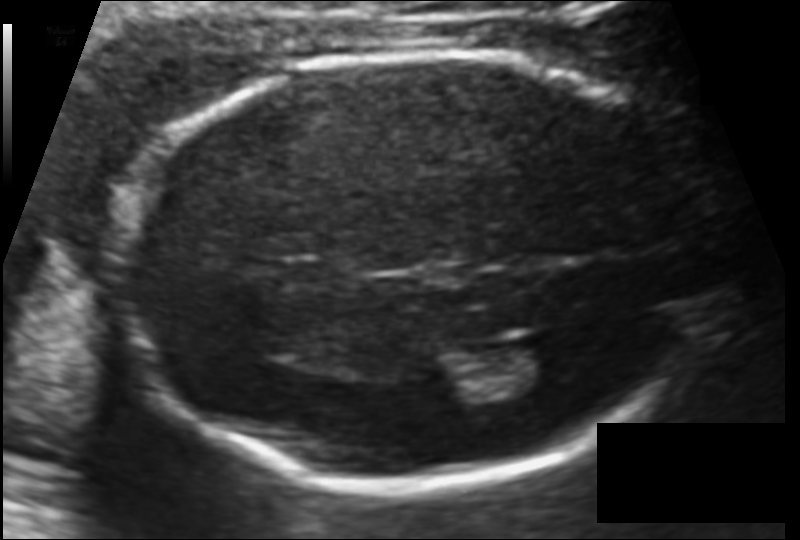
Fetal head ultrasound. Image width: 91.0 mm. Where is the fetal head?

Head bounding box: [126,51,704,489]